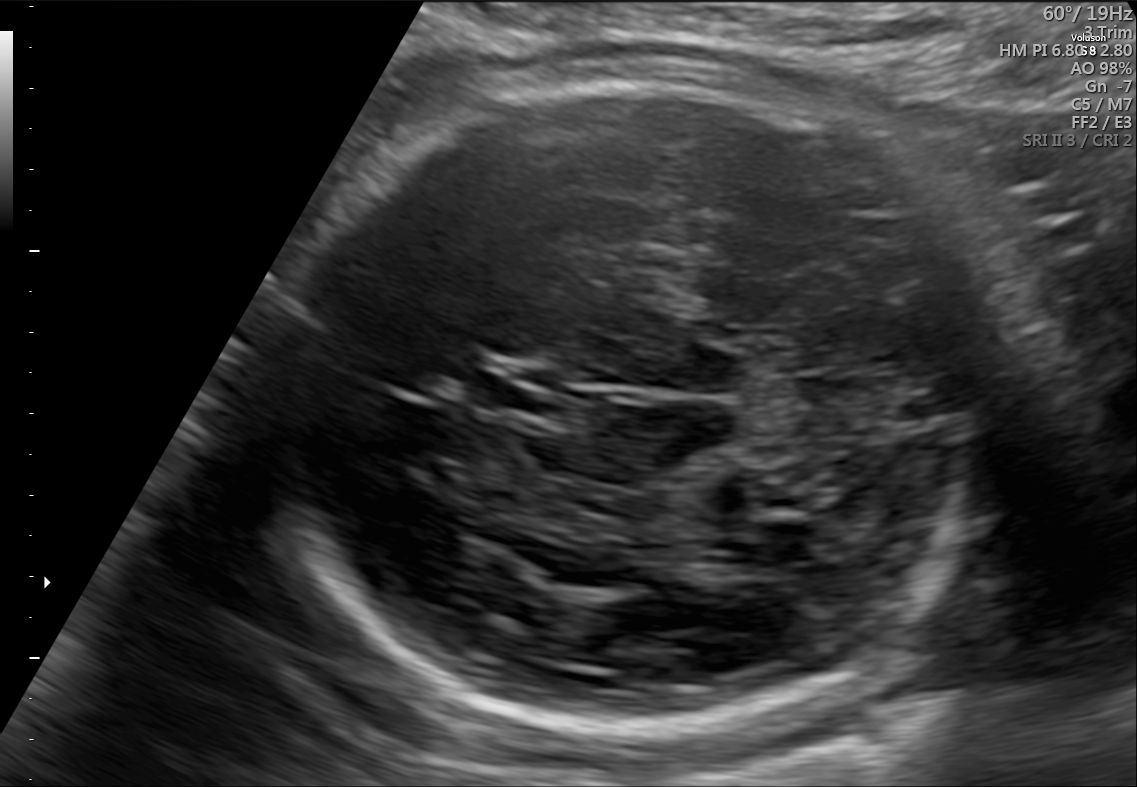
Fetal brain, trans-cerebellum plane. Where is the cavum septum pellucidum?

CSP bounding box: [459,366,552,422]